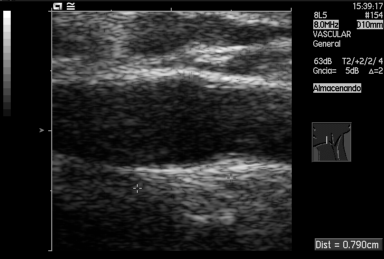
Classify this ultrasound image as one of these — fetal abdomen, fetal brain, fetal femur, fetal thorax, maternal cervix, or other. If it's fetal brain and one of the three standard brain planes (trans-thalamic, trans-cerebellum, trans-ventricular), name which.

Other